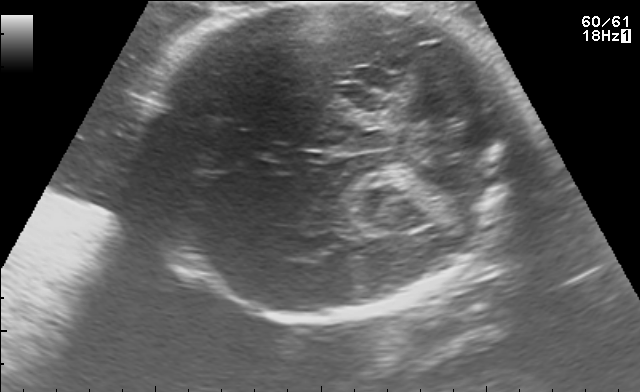
Fetal brain, trans-thalamic plane. Locate the fetal head and, if visible, the cavum septum pellucidum (CSP) and lateral ventricle (LV). Give bounding boxes as [x1,y1,x2,y2].

Head: [115,3,527,321]